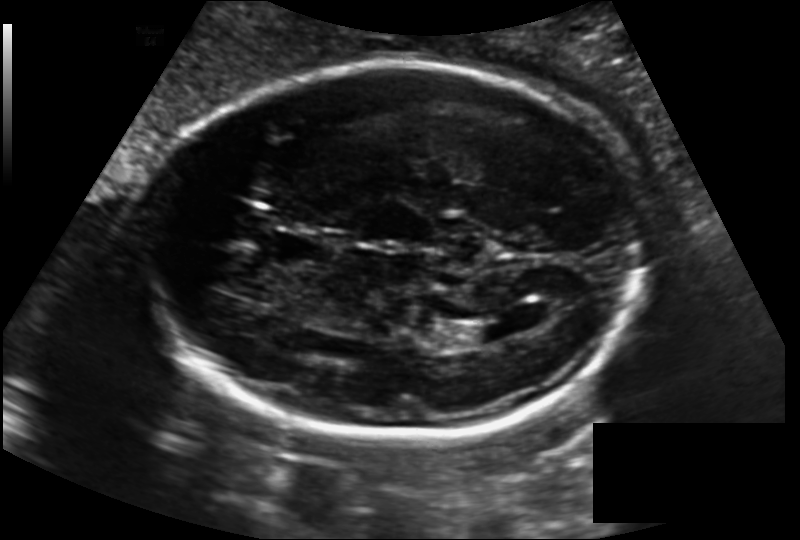
Measure the fetal head circumference shown in this ultrasound image. Image width: 130.6 mm.

Head circumference: 231.9 mm.